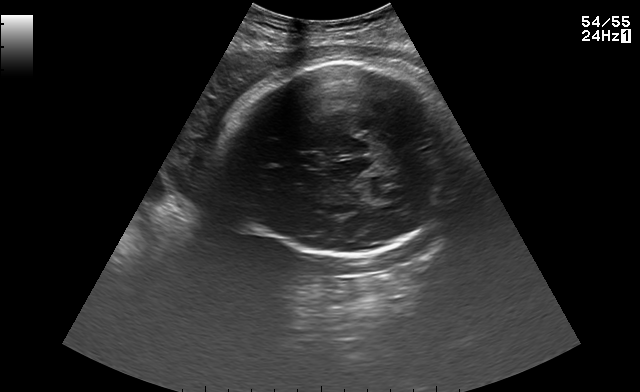
Fetal brain, trans-thalamic plane. Where is the cavum septum pellucidum?

CSP bounding box: [293,154,317,167]